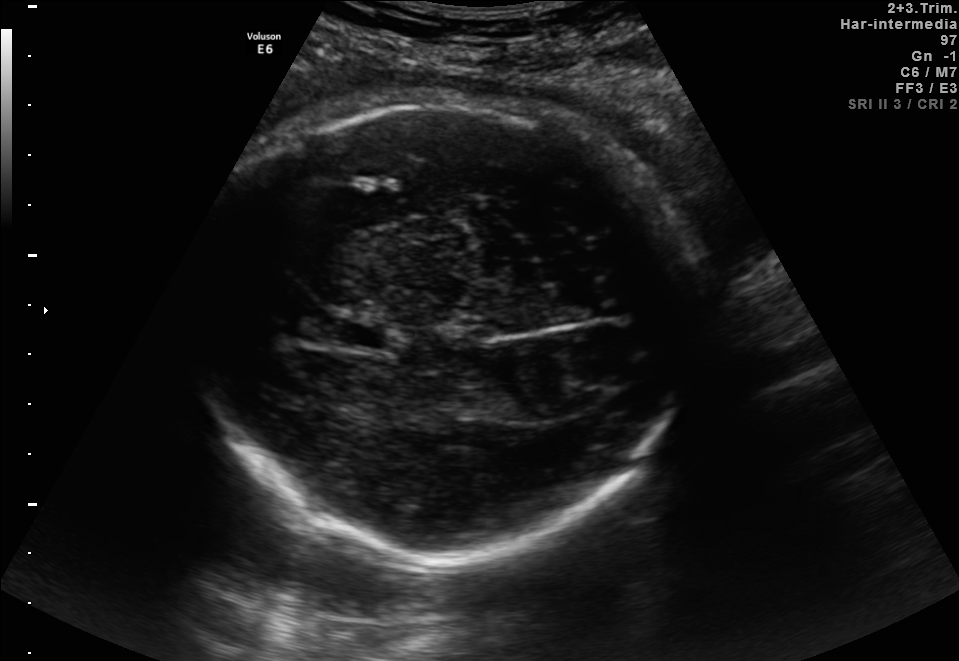
Which standard ultrasound plane is shown: fetal abdomen, fetal brain, fetal femur, fetal thorax, maternal cervix, or other? If it's fetal brain and one of the three standard brain planes (trans-thalamic, trans-cerebellum, trans-ventricular), name which.

Fetal brain (trans-thalamic plane)